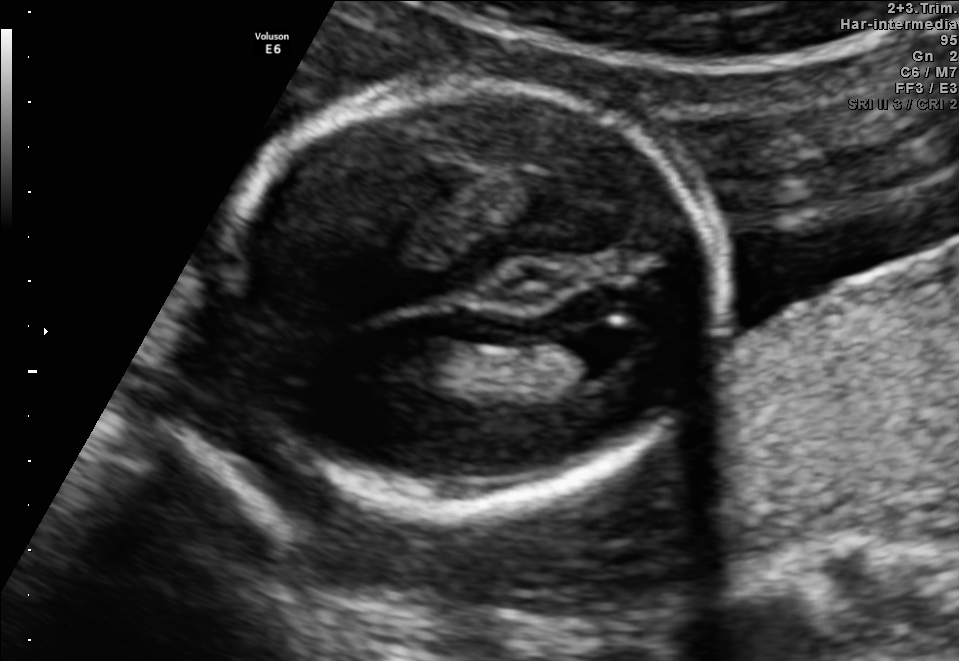
Fetal brain, trans-ventricular plane. Give [x1,y1,x2,y2] bounding boxes for each visible structure among: fetal head, CSP, LV.

Head: [208,72,735,521]